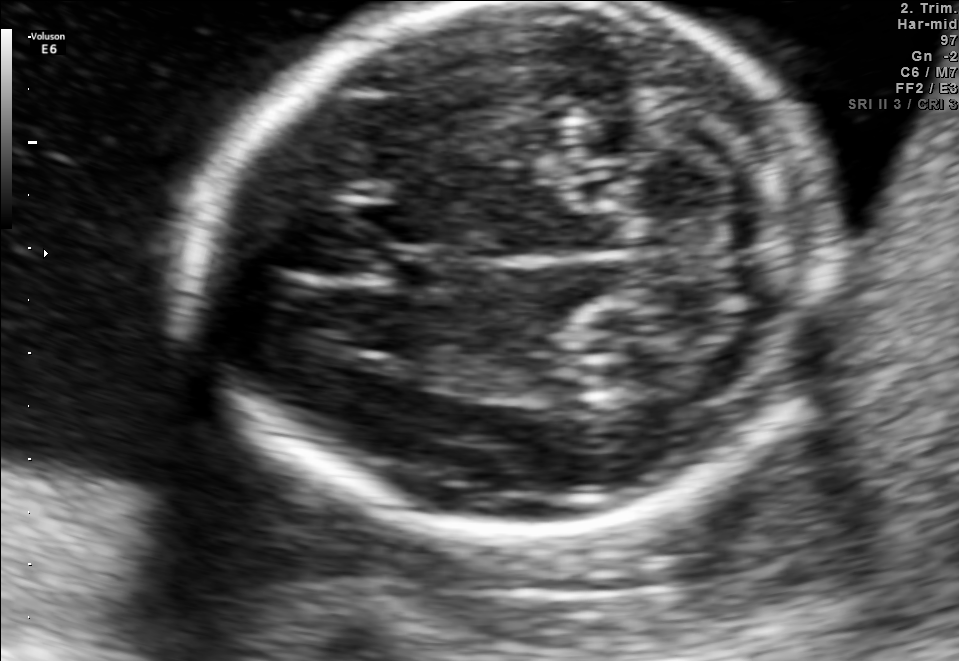
In this fetal brain, trans-cerebellum plane, give bounding boxes for the head outline, cavum septum pellucidum (CSP), and lateral ventricle (LV), where visible.

Head: [188,4,841,537]
CSP: [380,251,451,291]